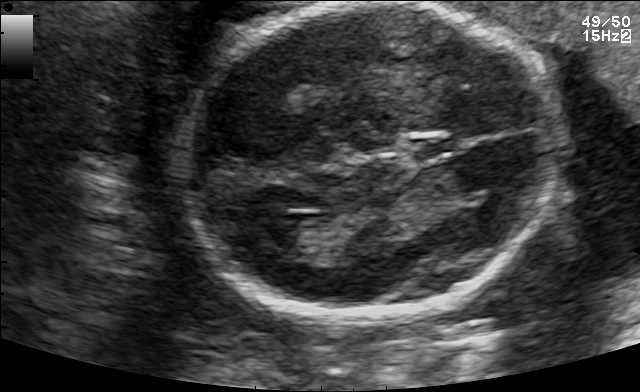
Fetal brain, trans-ventricular plane. Locate the fetal head.

Head: [168,1,566,329]